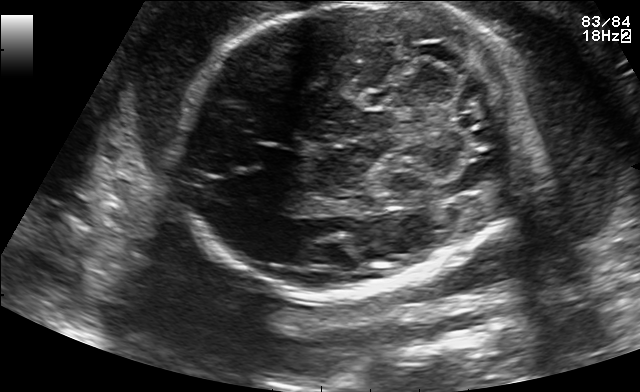
This is a 2D ultrasound frame. Does it show fetal abdomen, fetal brain, fetal femur, fetal thorax, maternal cervix, or other? If it's fetal brain and one of the three standard brain planes (trans-thalamic, trans-cerebellum, trans-ventricular), name which.

Fetal brain (trans-cerebellum plane)